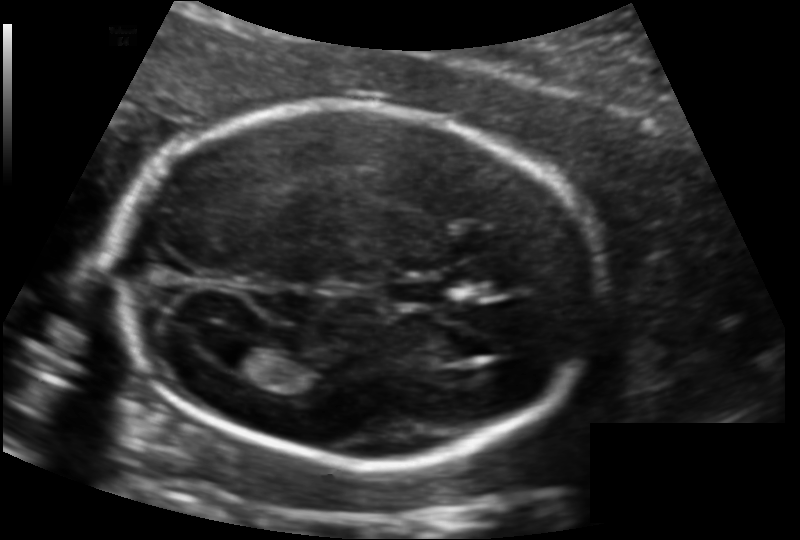
In this fetal head ultrasound, give bounding boxes for the head outline, cavum septum pellucidum (CSP), and lateral ventricle (LV), where visible. Image width: 107.1 mm.

Head: [115,104,595,466]
CSP: [392,278,448,306]
Lateral ventricle: [214,338,280,382]